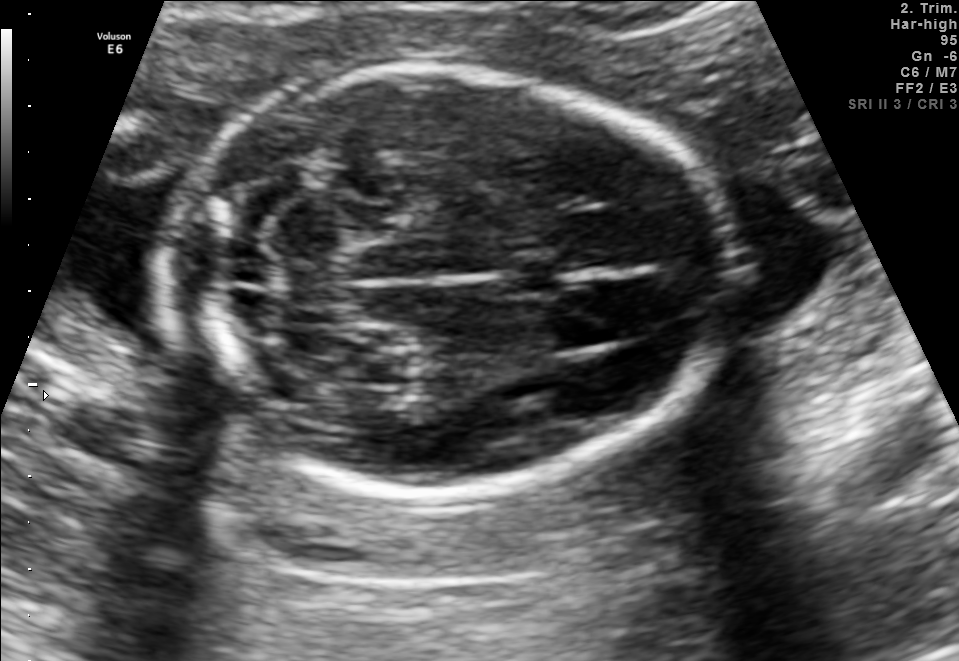
In this fetal brain, trans-cerebellum plane, give bounding boxes for the head outline, cavum septum pellucidum (CSP), and lateral ventricle (LV), where visible.

Head: [166,62,725,495]
CSP: [496,255,565,298]